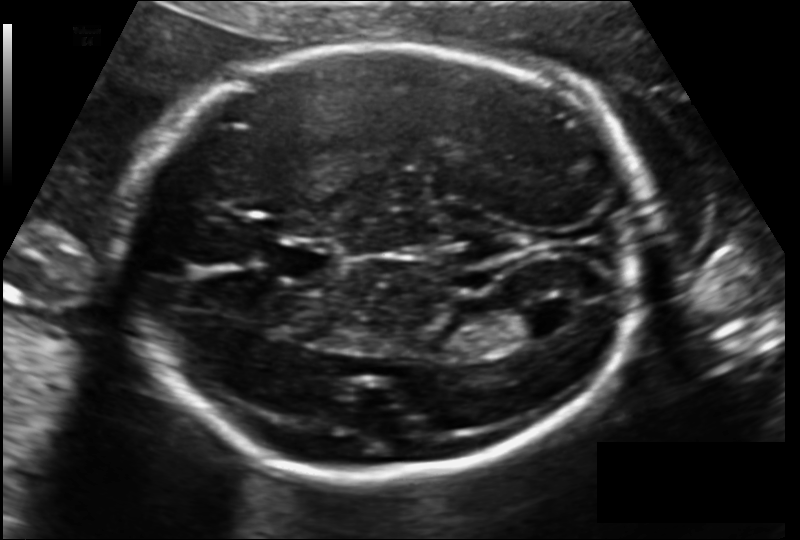
In this fetal head ultrasound, give bounding boxes for the head outline, cavum septum pellucidum (CSP), and lateral ventricle (LV), where visible. Image width: 118.5 mm.

Head: [127,45,647,474]
CSP: [274,244,340,281]
Lateral ventricle: [496,298,563,346]